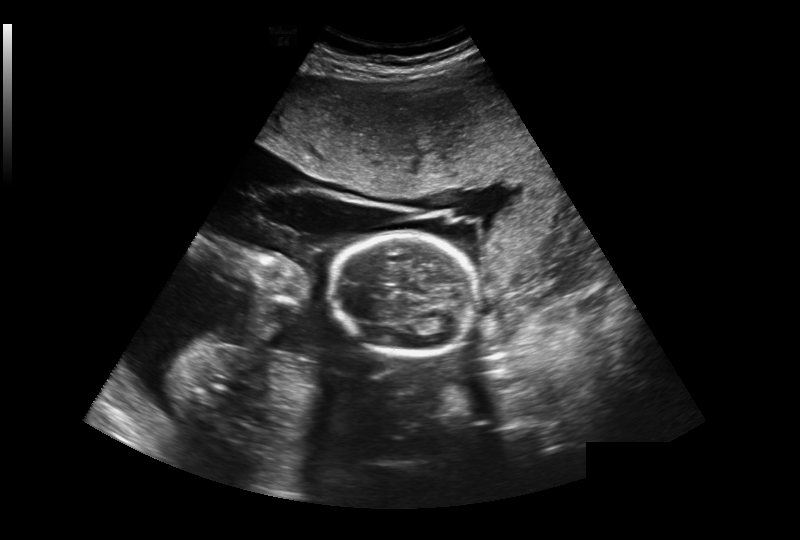
Fetal head ultrasound. Image width: 314.6 mm. Give [x1,y1,x2,y2] bounding boxes for each visible structure among: fetal head, CSP, LV.

Head: [331,234,477,355]
CSP: [370,282,397,298]
Lateral ventricle: [434,318,456,331]